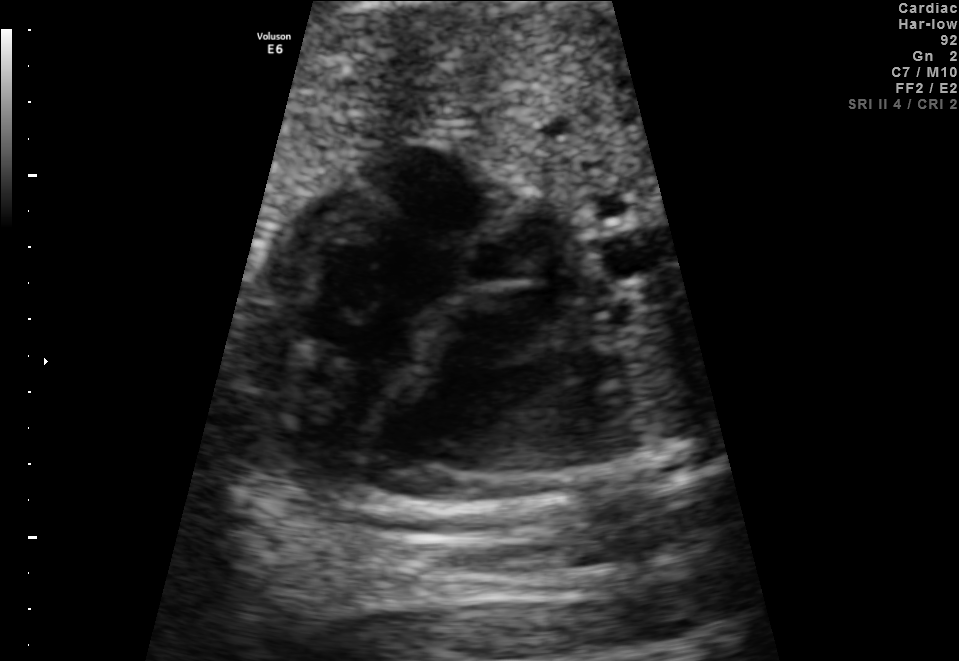
This is a 2D ultrasound frame. Does it show fetal abdomen, fetal brain, fetal femur, fetal thorax, maternal cervix, or other? If it's fetal brain and one of the three standard brain planes (trans-thalamic, trans-cerebellum, trans-ventricular), name which.

Fetal thorax